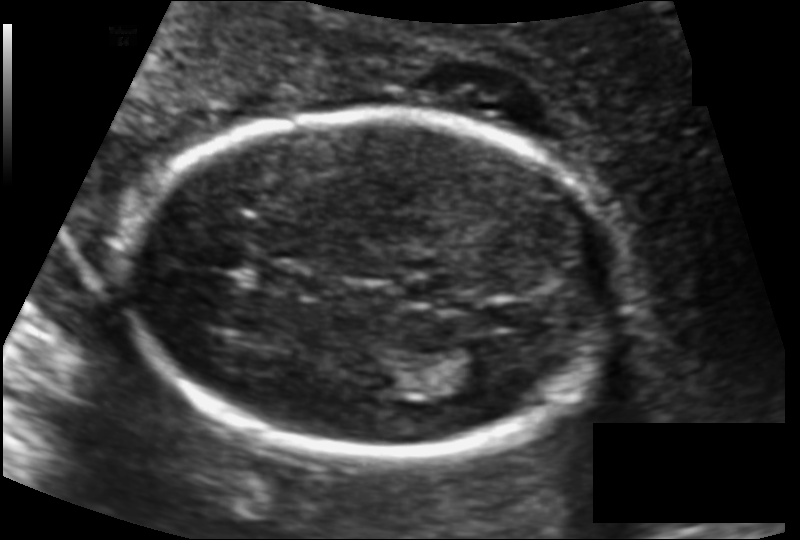
Fetal head ultrasound. Image width: 93.7 mm. Locate the fetal head.

Head: [130,110,613,456]